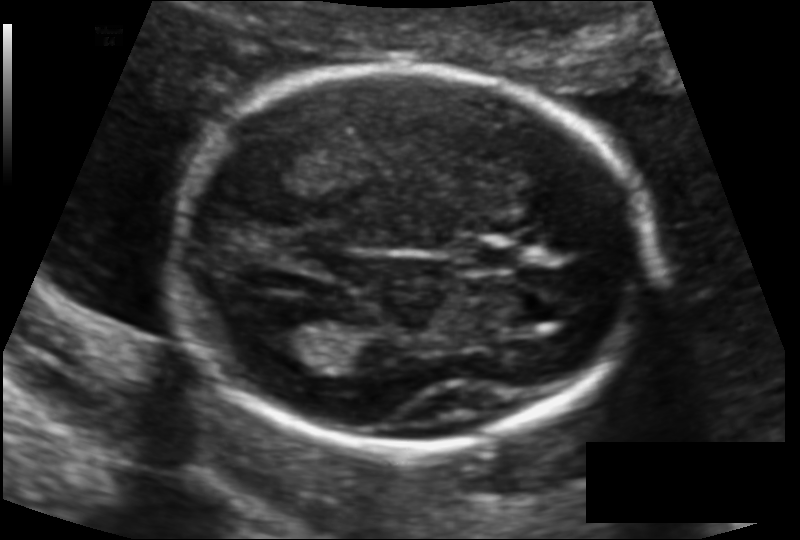
Measure the fetal head circumference shown in this ultrasound image. Image width: 93.3 mm.

Head circumference: 162.2 mm.